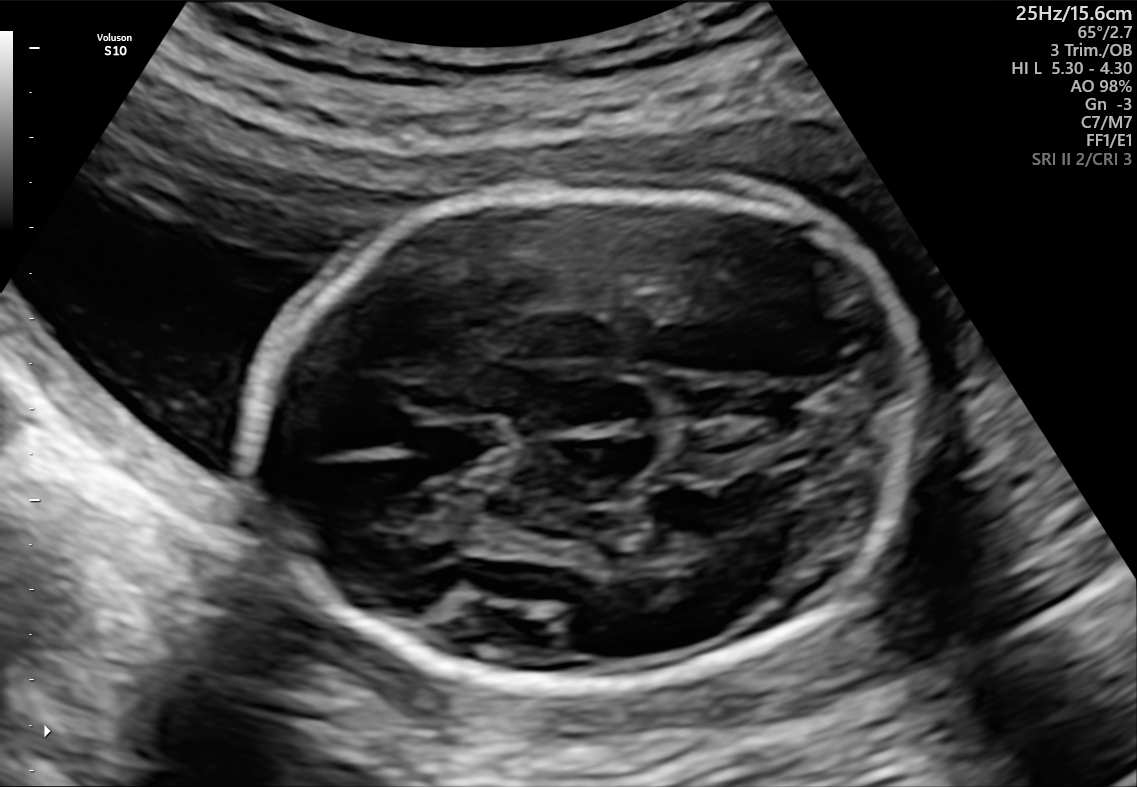
In this fetal brain, trans-thalamic plane, give the bounding box of the cavum septum pellucidum.

[416,414,512,476]